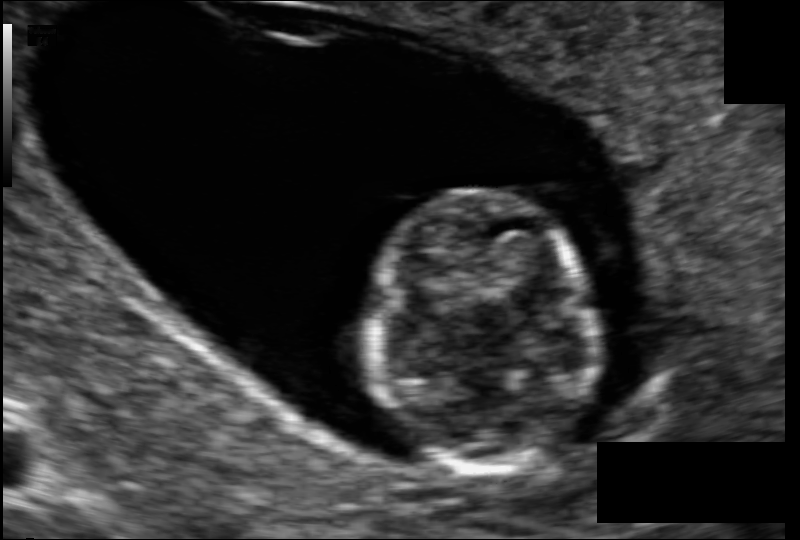
From this fetal ultrasound, estimate the head circumference (image width 73.7 mm).

Head circumference: 76.0 mm.